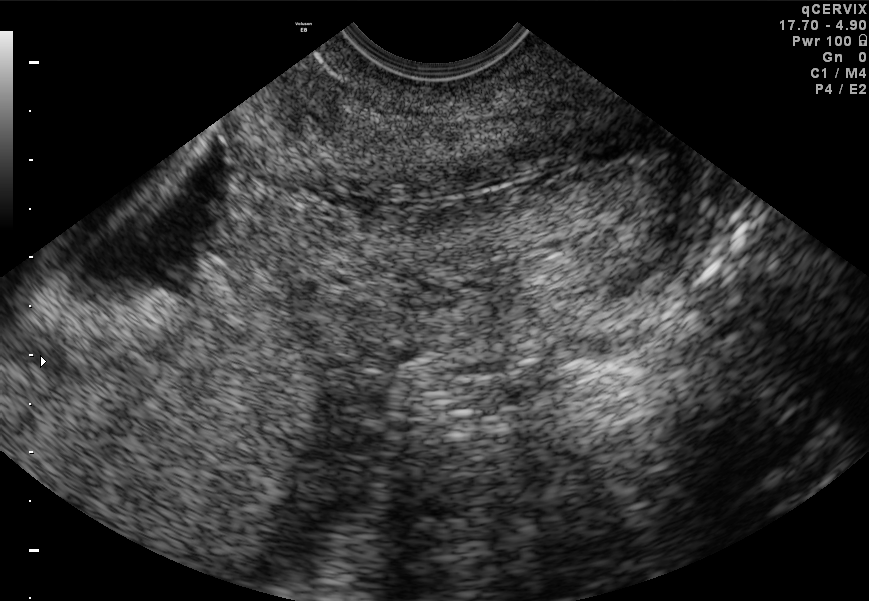
This is a 2D ultrasound frame. Does it show fetal abdomen, fetal brain, fetal femur, fetal thorax, maternal cervix, or other? If it's fetal brain and one of the three standard brain planes (trans-thalamic, trans-cerebellum, trans-ventricular), name which.

Maternal cervix